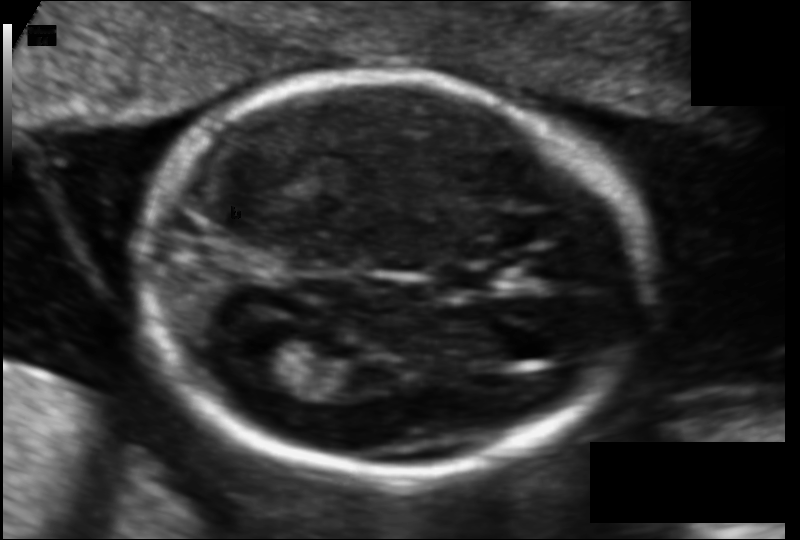
Fetal head ultrasound. Image width: 83.2 mm. Where is the lateral ventricle?

Lateral ventricle bounding box: [223,314,313,391]